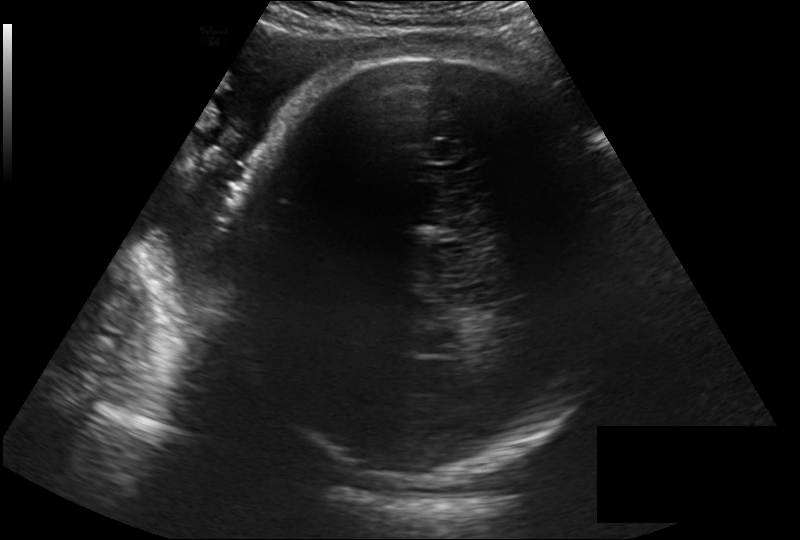
Fetal head ultrasound. Image width: 206.0 mm. Where is the fetal head?

Head bounding box: [224,54,625,483]